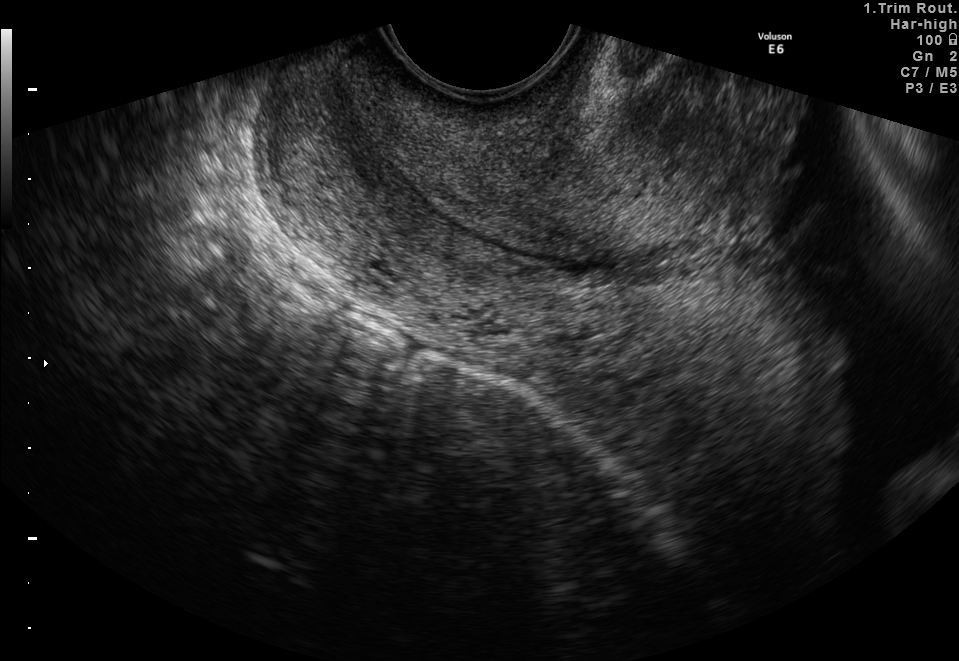
Which standard ultrasound plane is shown: fetal abdomen, fetal brain, fetal femur, fetal thorax, maternal cervix, or other? If it's fetal brain and one of the three standard brain planes (trans-thalamic, trans-cerebellum, trans-ventricular), name which.

Maternal cervix